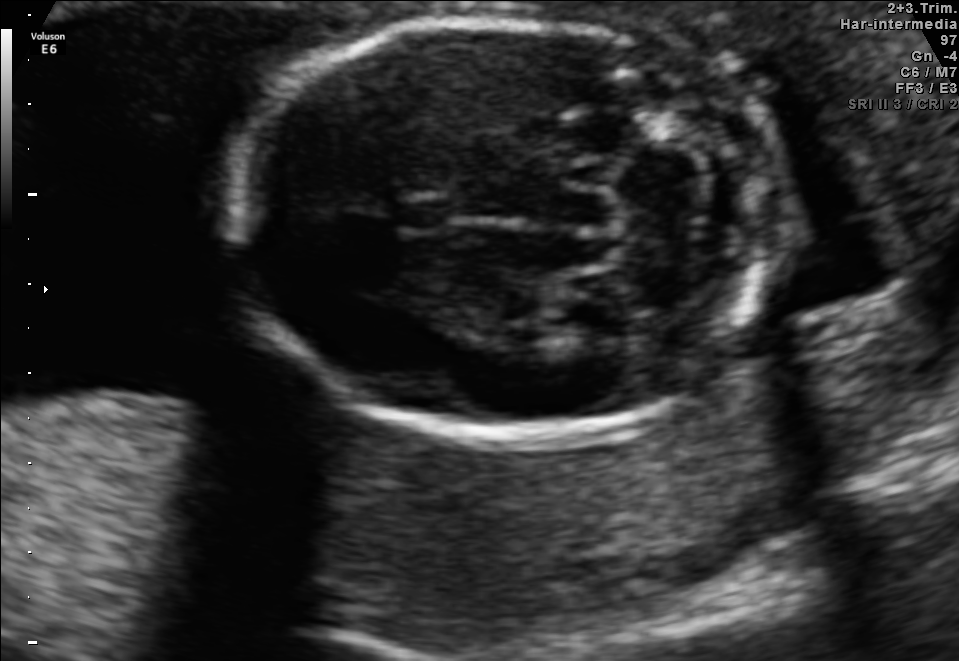
In this fetal brain, trans-cerebellum plane, give the bounding box of the fetal head.

[231,18,768,443]